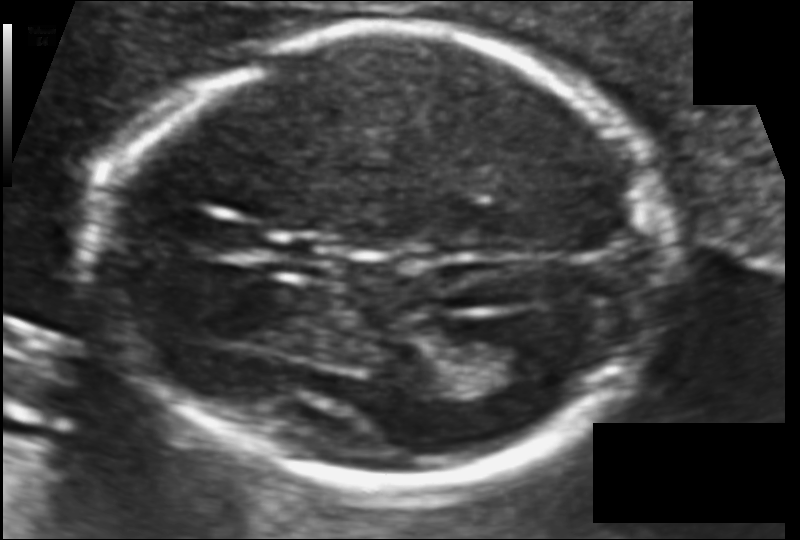
In this fetal head ultrasound, give the bounding box of the lateral ventricle. Image width: 78.9 mm.

[455,323,552,393]